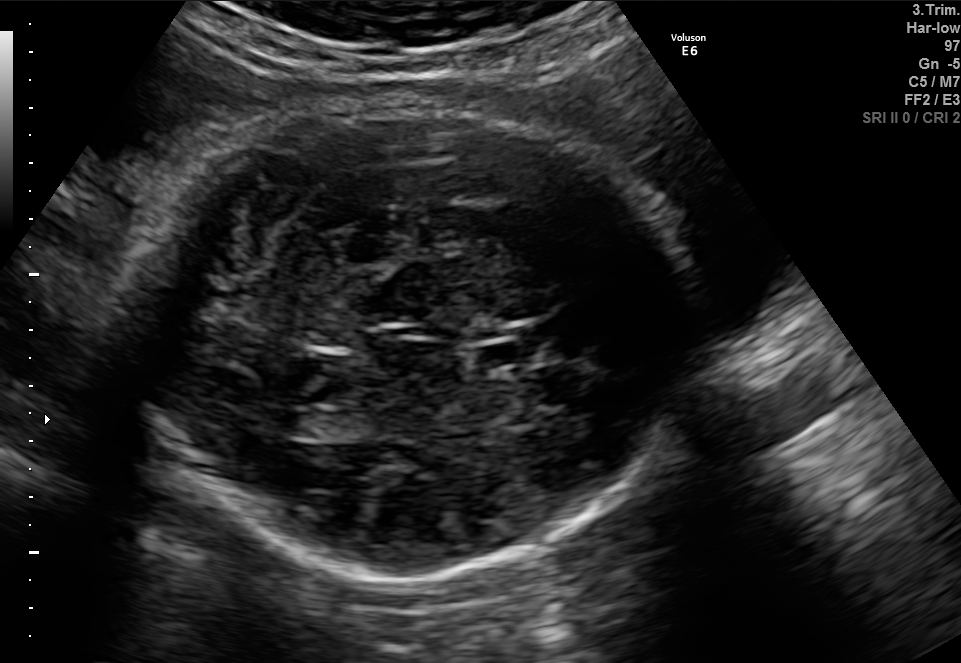
Fetal brain, trans-ventricular plane. Give [x1,y1,x2,y2] bounding boxes for each visible structure among: fetal head, CSP, LV.

Head: [127,101,701,582]
CSP: [469,339,526,374]
Lateral ventricle: [262,409,310,436]